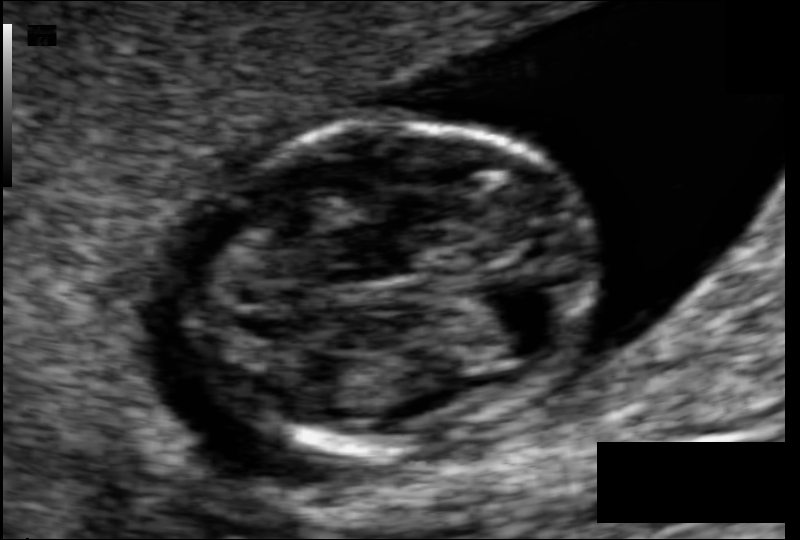
In this fetal head ultrasound, give the bounding box of the fetal head. Image width: 49.9 mm.

[184,122,594,451]